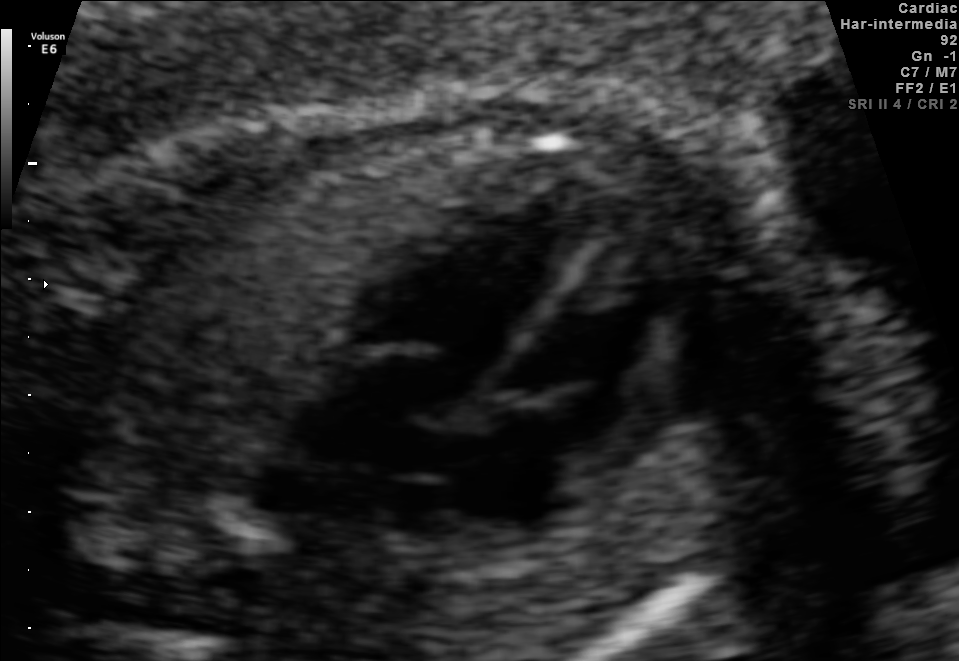
Identify the standard plane in this ultrasound image: fetal abdomen, fetal brain, fetal femur, fetal thorax, maternal cervix, or other. If it's fetal brain and one of the three standard brain planes (trans-thalamic, trans-cerebellum, trans-ventricular), name which.

Fetal thorax